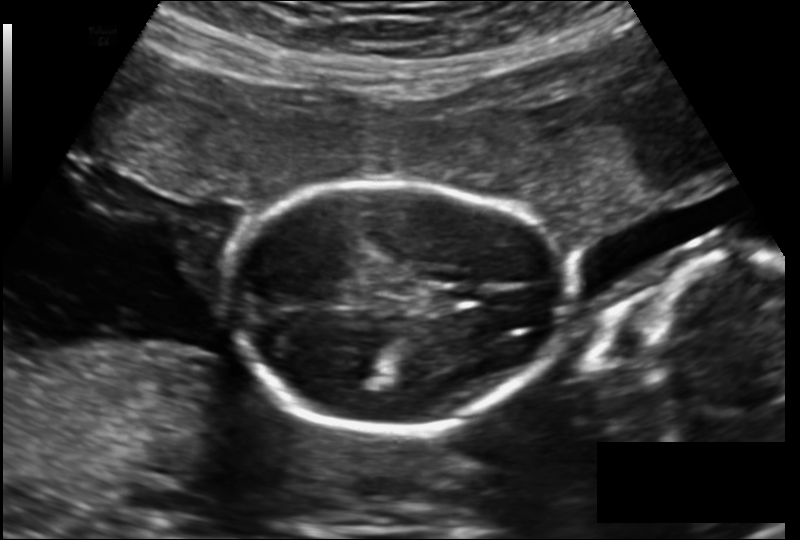
Fetal head ultrasound. Image width: 125.7 mm. Locate the fetal head and, if visible, the cavum septum pellucidum (CSP) and lateral ventricle (LV). Give bounding boxes as [x1,y1,x2,y2].

Head: [229,182,567,430]